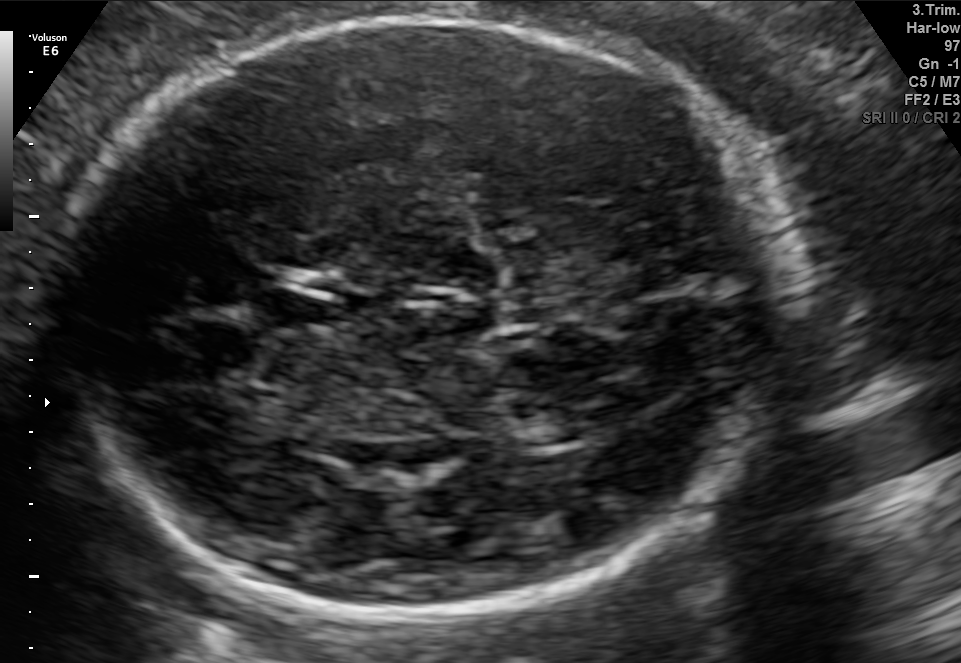
In this fetal brain, trans-thalamic plane, give the bounding box of the fetal head.

[43,11,798,620]